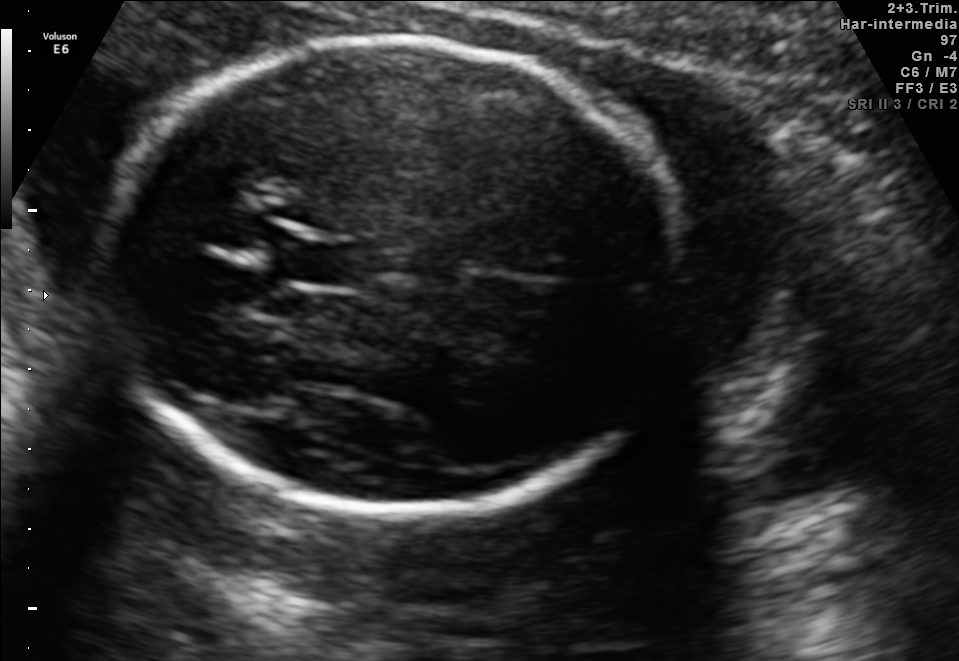
Fetal brain, trans-thalamic plane. Locate the cavum septum pellucidum.

CSP: [280,239,364,288]